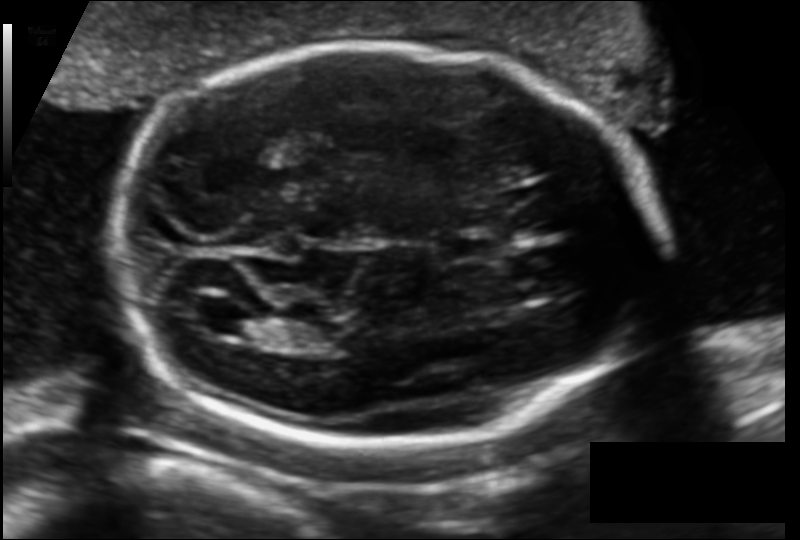
Estimate the fetal head circumference from this 2D ultrasound.

Head circumference: 198.6 mm (image width 103.4 mm).